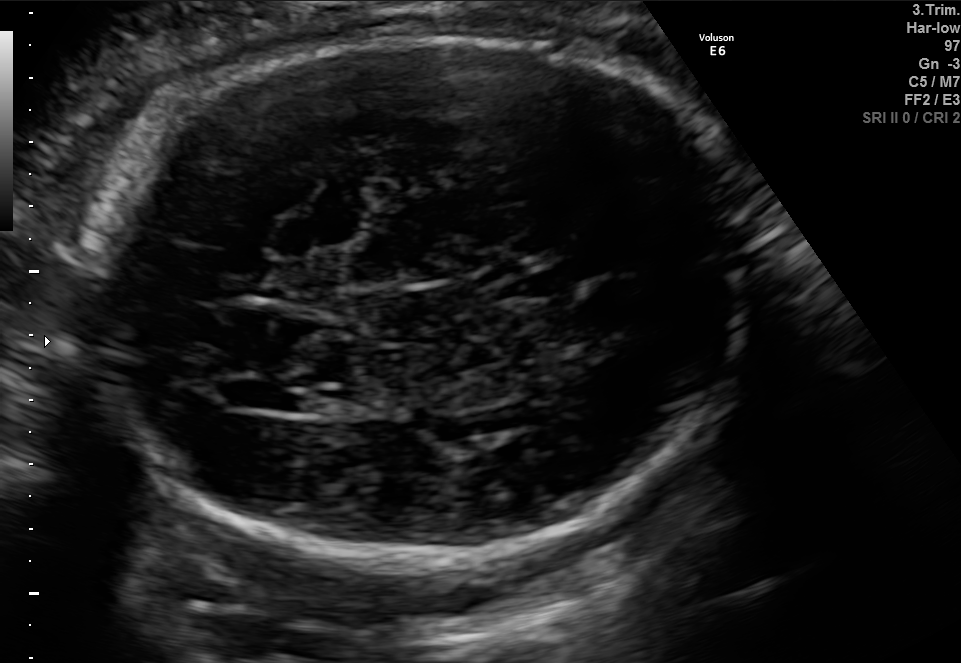
In this fetal brain, trans-ventricular plane, give the bounding box of the fetal head.

[72,23,765,566]